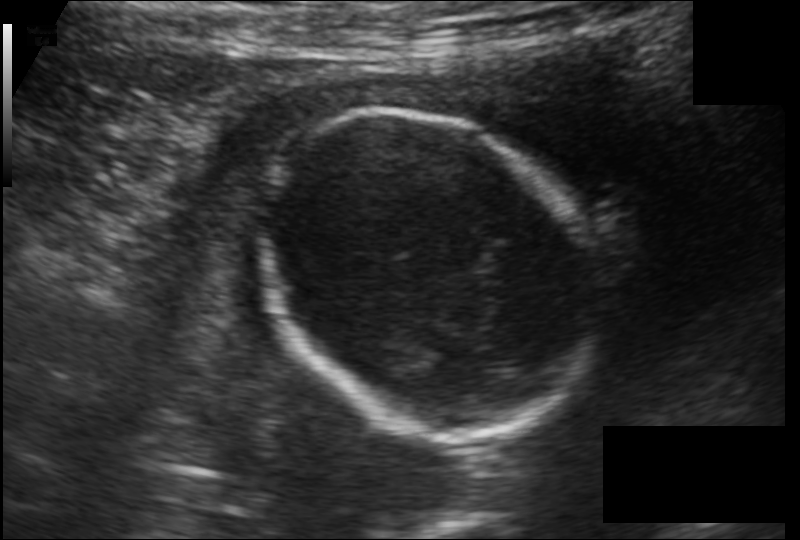
Fetal head ultrasound. Image width: 116.2 mm. Give [x1,y1,x2,y2] bounding boxes for each visible structure among: fetal head, CSP, LV.

Head: [254,113,601,431]